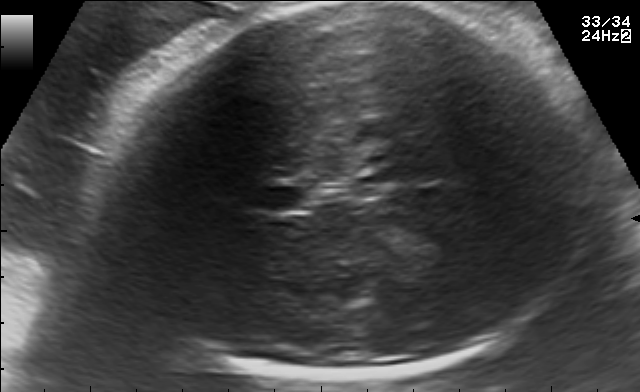
Which standard ultrasound plane is shown: fetal abdomen, fetal brain, fetal femur, fetal thorax, maternal cervix, or other? If it's fetal brain and one of the three standard brain planes (trans-thalamic, trans-cerebellum, trans-ventricular), name which.

Fetal brain (trans-thalamic plane)